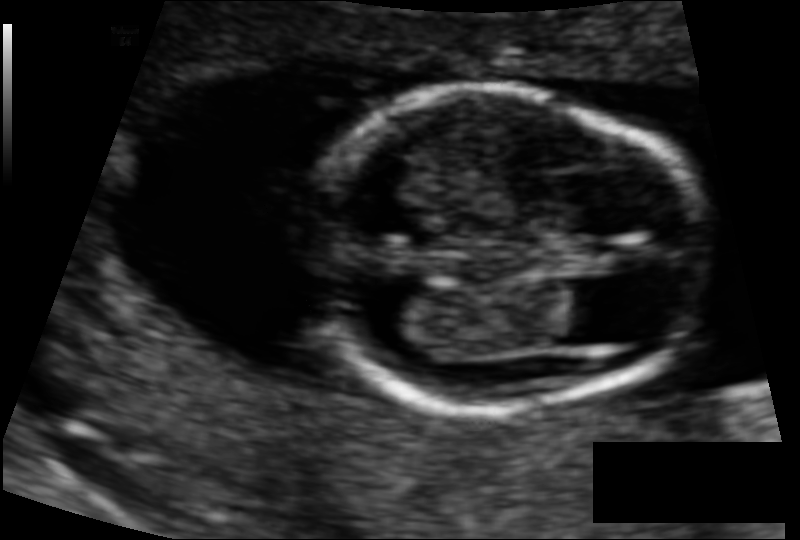
Estimate the fetal head circumference from this 2D ultrasound.

Head circumference: 99.3 mm (image width 67.4 mm).